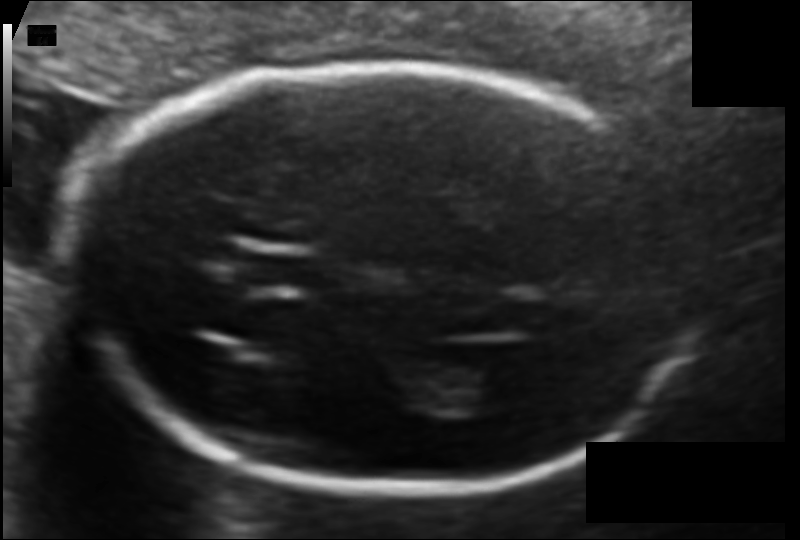
What is the fetal head circumference? Image width is 82.7 mm.

177.8 mm